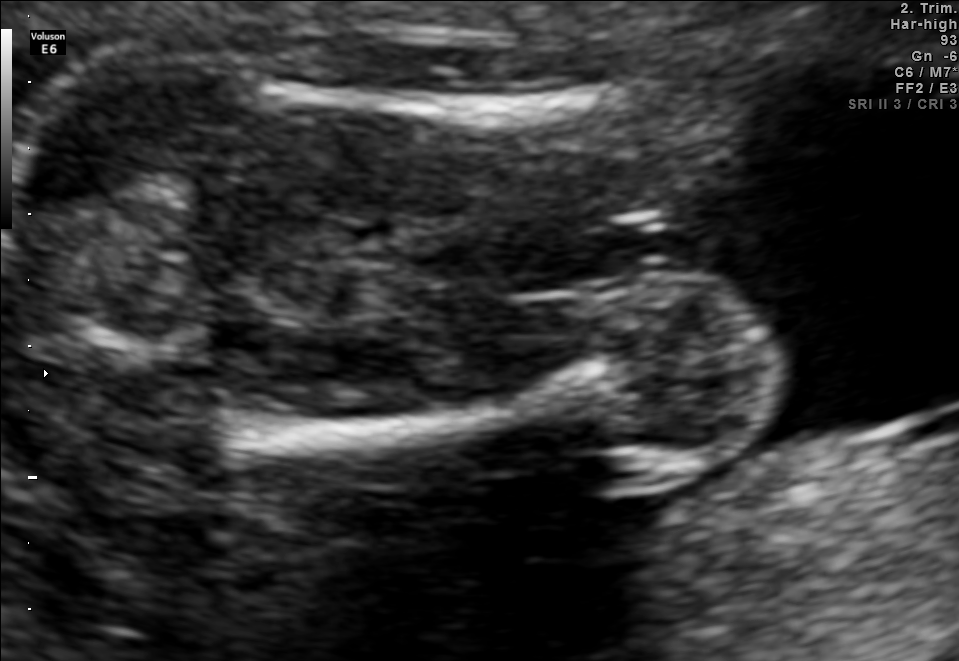
Identify the standard plane in this ultrasound image: fetal abdomen, fetal brain, fetal femur, fetal thorax, maternal cervix, or other. If it's fetal brain and one of the three standard brain planes (trans-thalamic, trans-cerebellum, trans-ventricular), name which.

Fetal femur